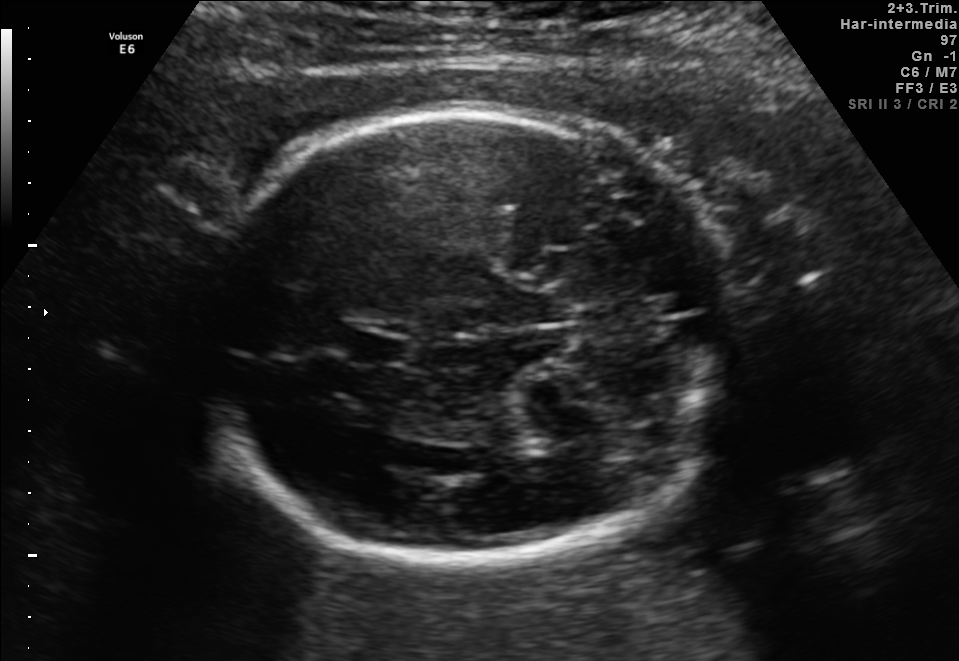
In this fetal brain, trans-cerebellum plane, give bounding boxes for the head outline, cavum septum pellucidum (CSP), and lateral ventricle (LV), where visible.

Head: [201,109,738,560]
CSP: [348,329,410,369]